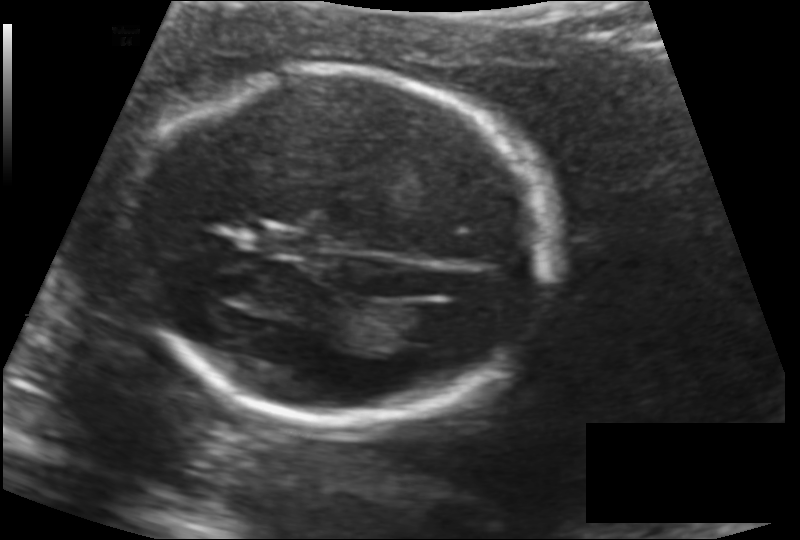
Estimate the fetal head circumference from this 2D ultrasound. Image width: 105.6 mm.

Head circumference: 164.4 mm.